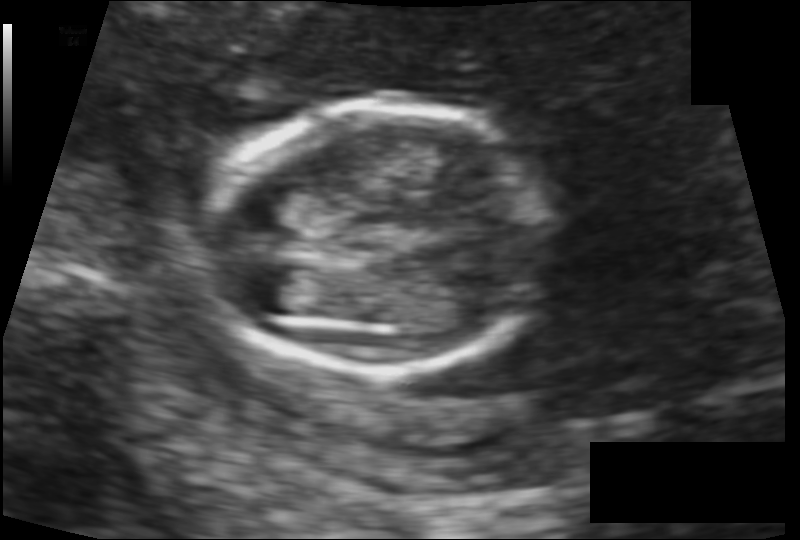
From this fetal ultrasound, estimate the head circumference (image width 88.5 mm).

Head circumference: 108.0 mm.